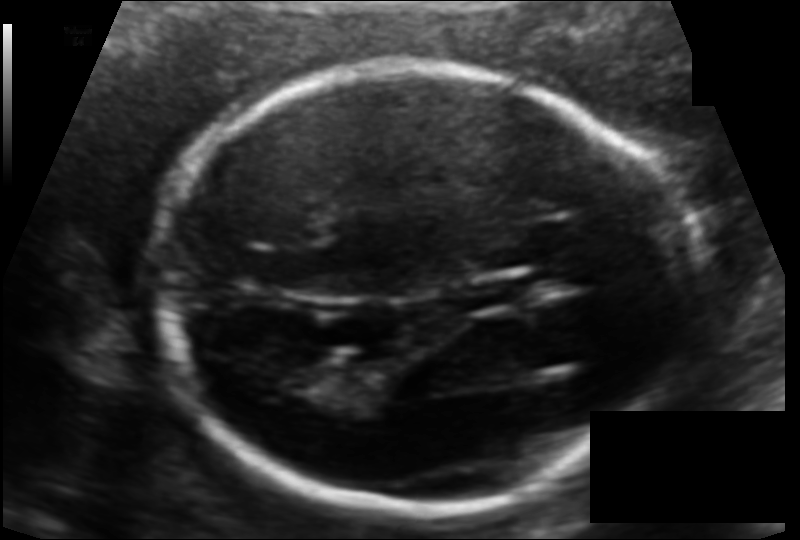
From this fetal ultrasound, estimate the head circumference (image width 85.9 mm).

Head circumference: 170.3 mm.